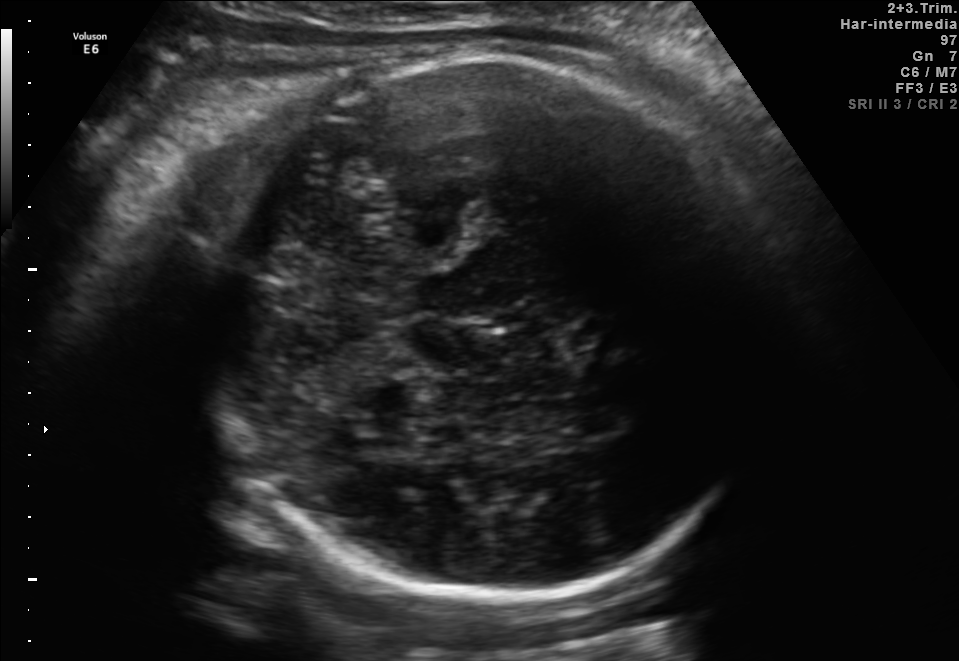
Classify this ultrasound image as one of these — fetal abdomen, fetal brain, fetal femur, fetal thorax, maternal cervix, or other. If it's fetal brain and one of the three standard brain planes (trans-thalamic, trans-cerebellum, trans-ventricular), name which.

Fetal brain (trans-cerebellum plane)